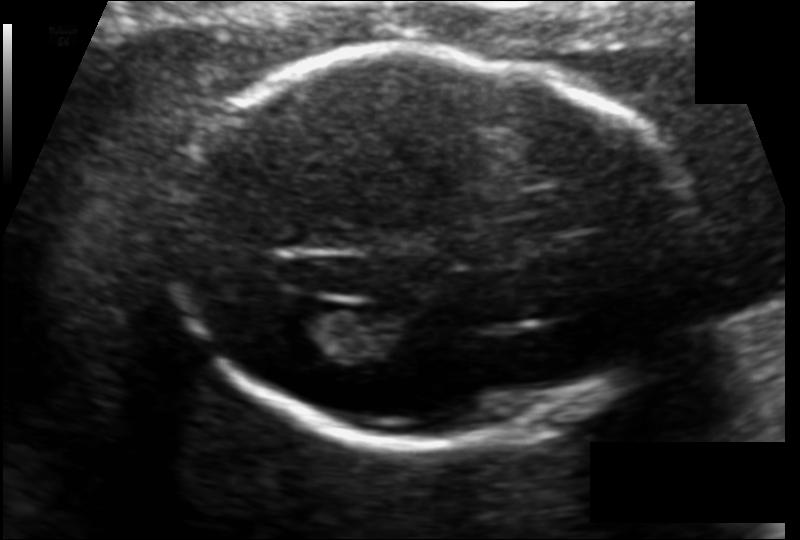
Fetal head ultrasound. Image width: 96.2 mm. Give [x1,y1,x2,y2] bounding boxes for each visible structure among: fetal head, CSP, LV.

Head: [175,49,688,450]
Lateral ventricle: [267,309,350,366]